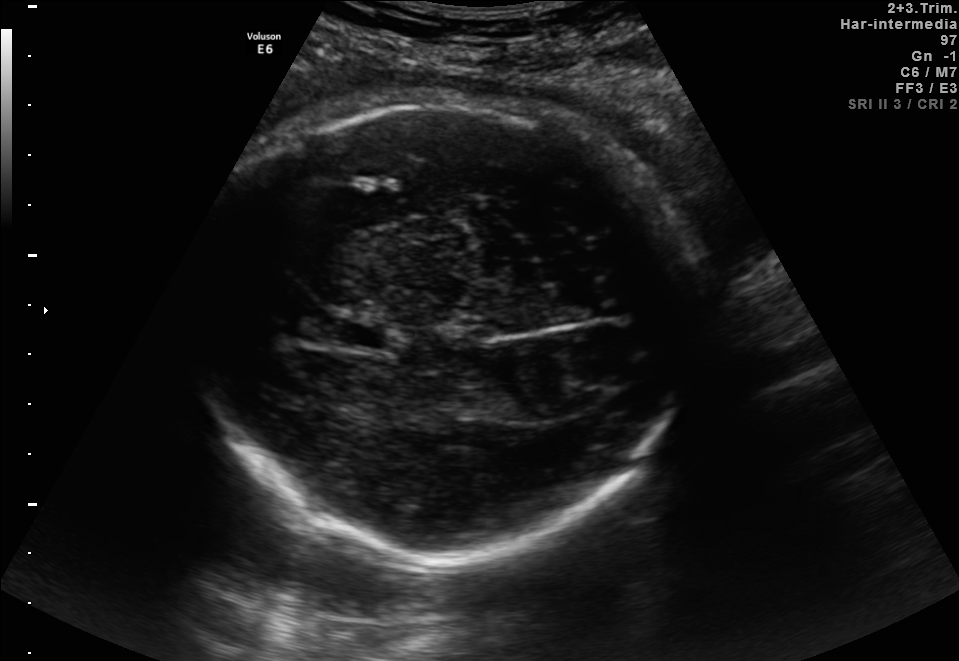
In this fetal brain, trans-thalamic plane, give the bounding box of the cavum septum pellucidum.

[334,318,388,350]